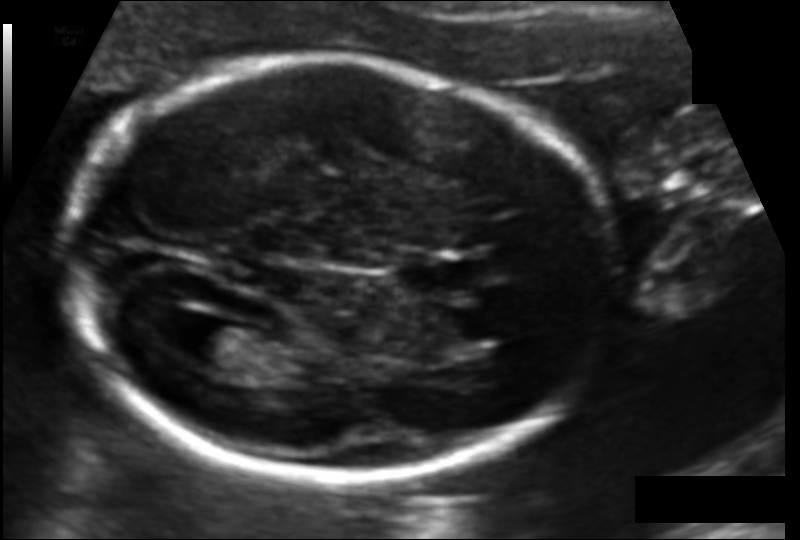
In this fetal head ultrasound, give the bounding box of the lateral ventricle. Image width: 91.0 mm.

[176,315,253,371]